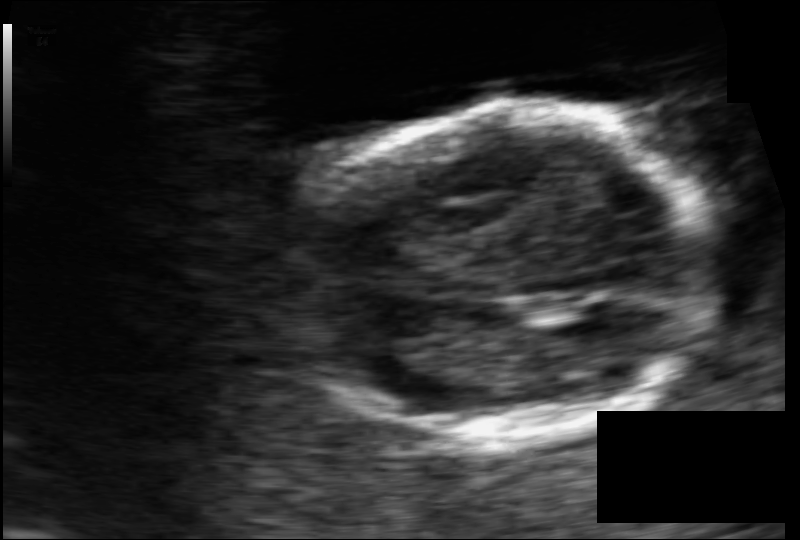
In this fetal head ultrasound, give bounding boxes for the head outline, cavum septum pellucidum (CSP), and lateral ventricle (LV), where visible. Image width: 67.0 mm.

Head: [291,105,719,440]